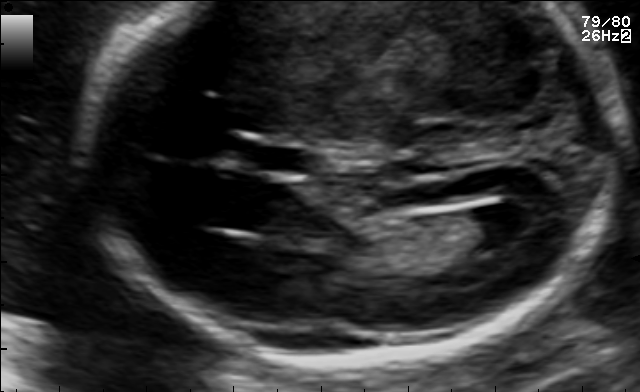
In this fetal brain, trans-ventricular plane, give the bounding box of the cavum septum pellucidum.

[251,144,311,174]